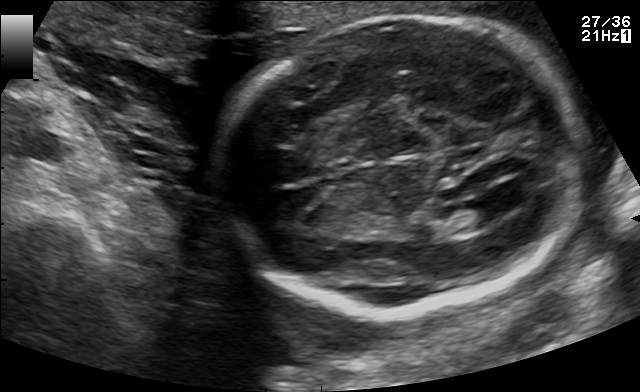
In this fetal brain, trans-ventricular plane, give the bounding box of the fetal head.

[212,11,595,319]